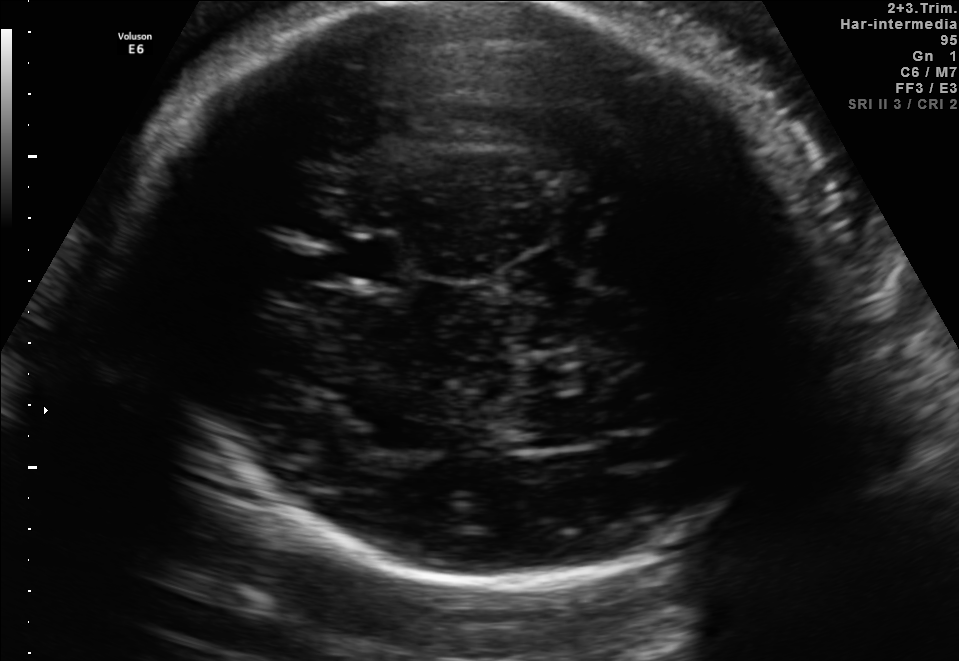
Fetal brain, trans-thalamic plane. Locate the cavum septum pellucidum.

CSP: [325,233,403,287]